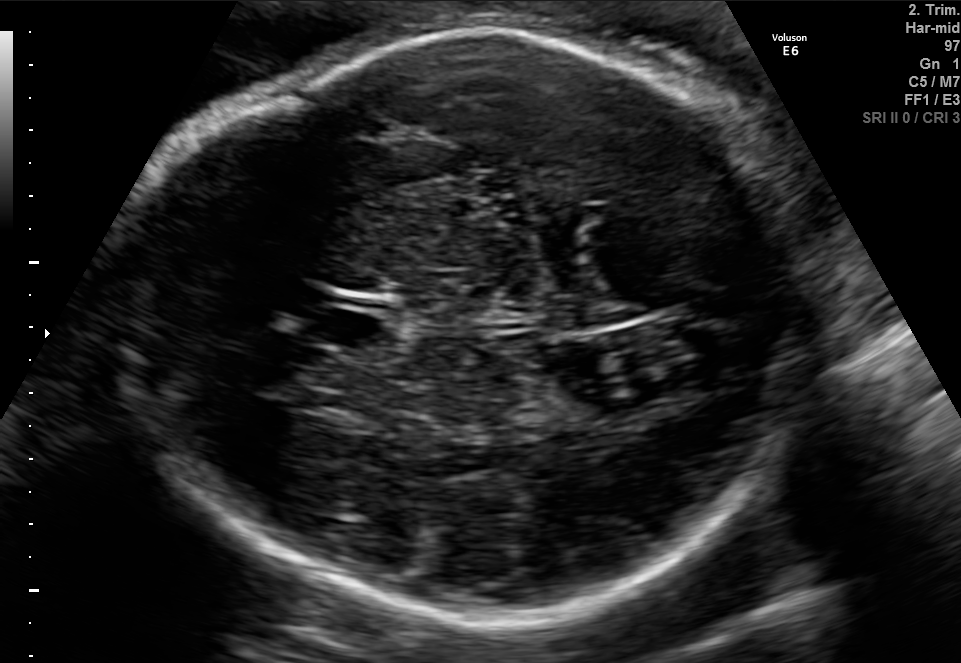
In this fetal brain, trans-thalamic plane, give the bounding box of the cavum septum pellucidum.

[303,300,388,354]